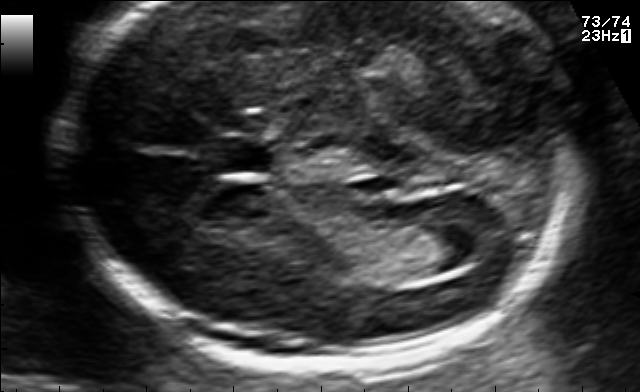
In this fetal brain, trans-ventricular plane, give the bounding box of the cavum septum pellucidum.

[201,138,287,172]